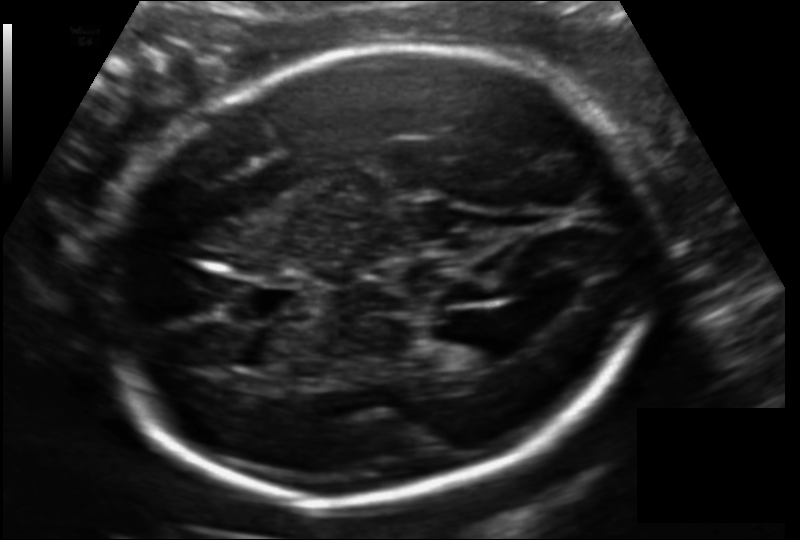
From this fetal ultrasound, estimate the head circumference (image width 111.6 mm).

Head circumference: 224.0 mm.